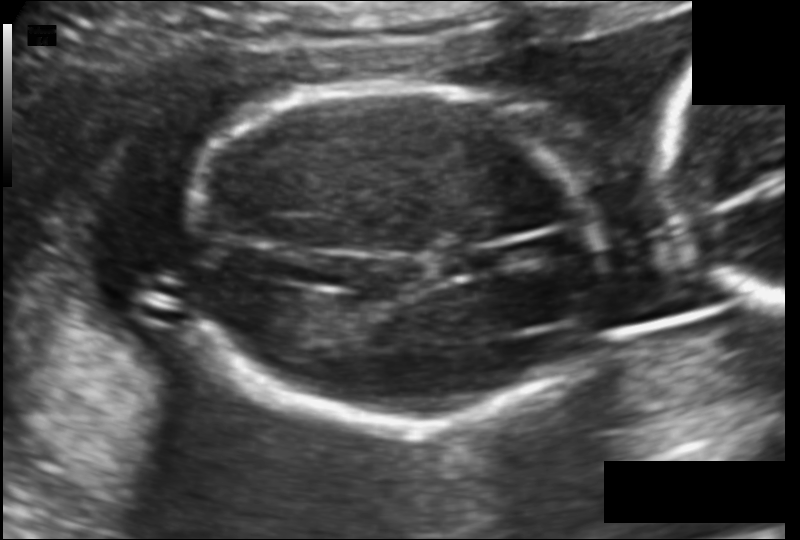
Estimate the fetal head circumference from this 2D ultrasound.

Head circumference: 146.4 mm (image width 94.3 mm).